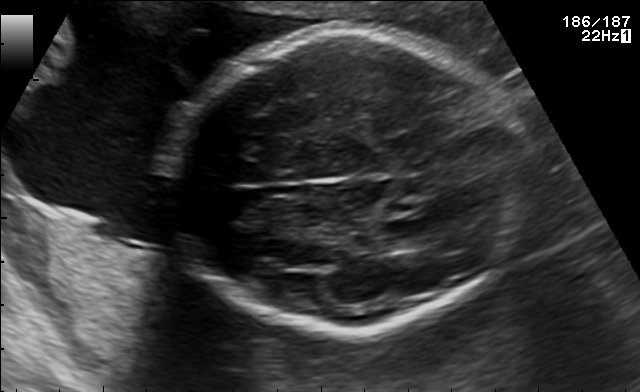
Fetal brain, trans-thalamic plane. Give [x1,y1,x2,y2] bounding boxes for each visible structure among: fetal head, CSP, LV.

Head: [166,30,525,331]